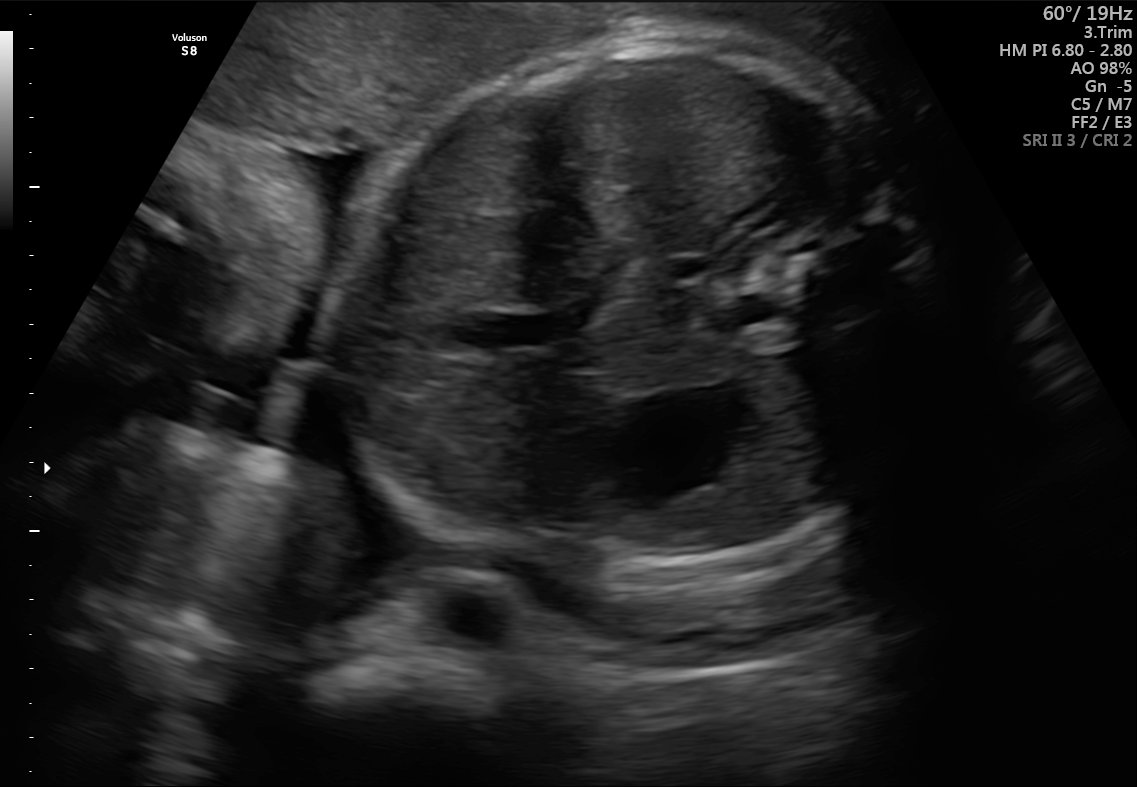
Identify the standard plane in this ultrasound image: fetal abdomen, fetal brain, fetal femur, fetal thorax, maternal cervix, or other. If it's fetal brain and one of the three standard brain planes (trans-thalamic, trans-cerebellum, trans-ventricular), name which.

Fetal abdomen